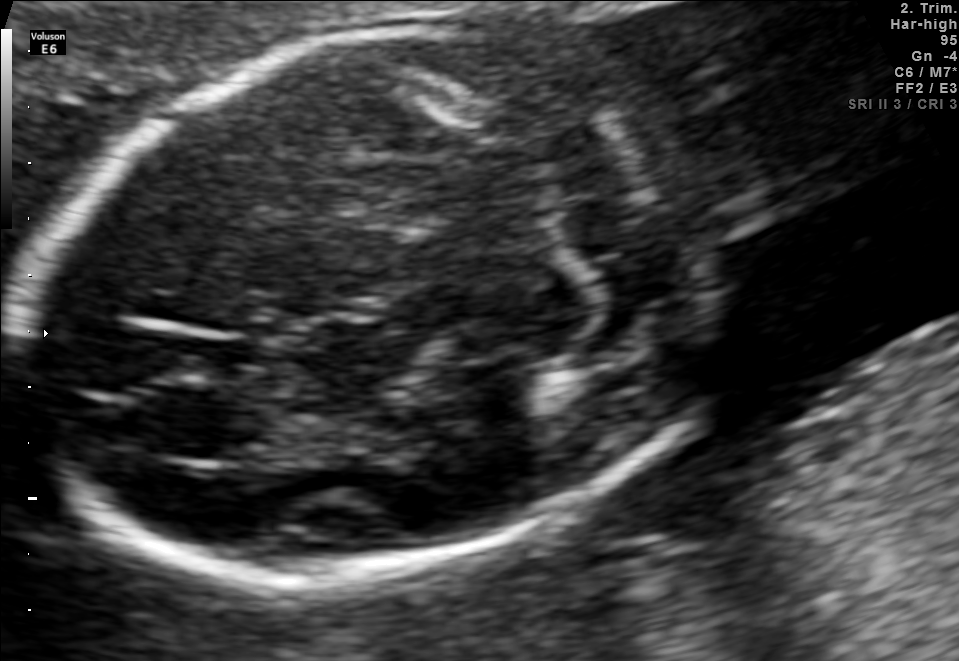
Fetal brain, trans-cerebellum plane. Locate the fetal head and, if visible, the cavum septum pellucidum (CSP) and lateral ventricle (LV). Give bounding boxes as [x1,y1,x2,y2].

Head: [24,24,723,581]